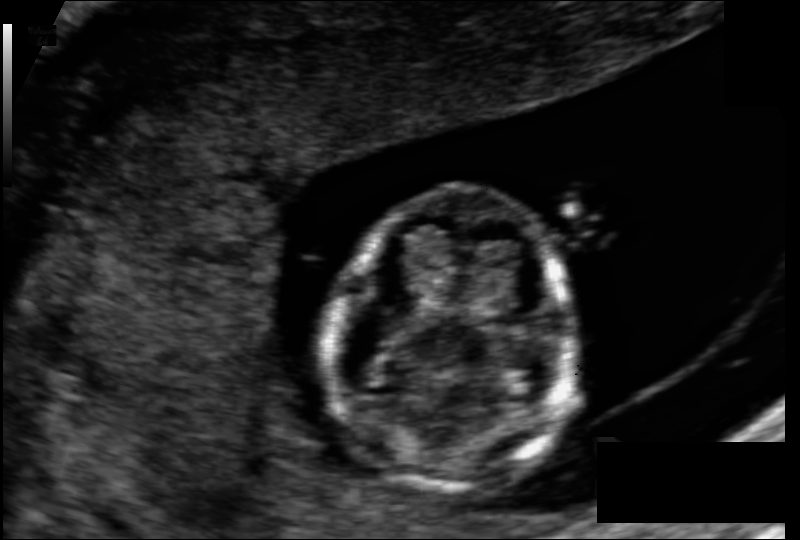
Estimate the fetal head circumference from this 2D ultrasound.

Head circumference: 87.3 mm (image width 77.7 mm).